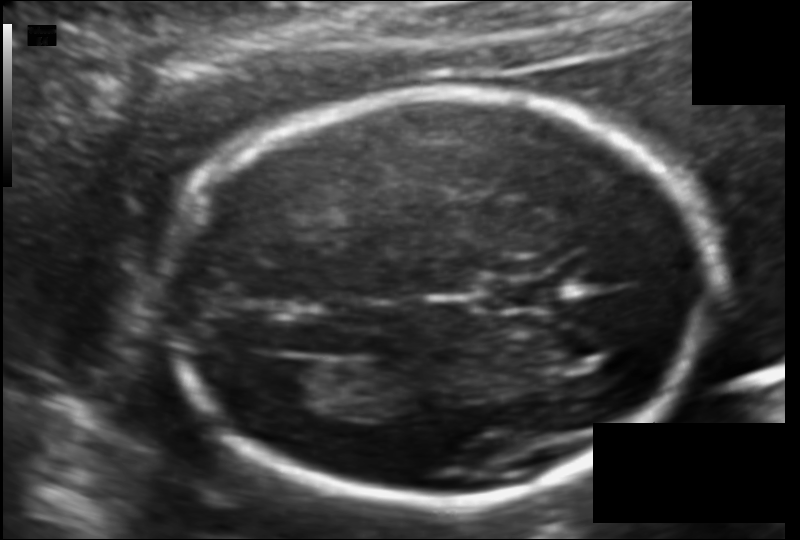
Measure the fetal head circumference shown in this ultrasound image. Image width: 88.5 mm.

Head circumference: 170.9 mm.